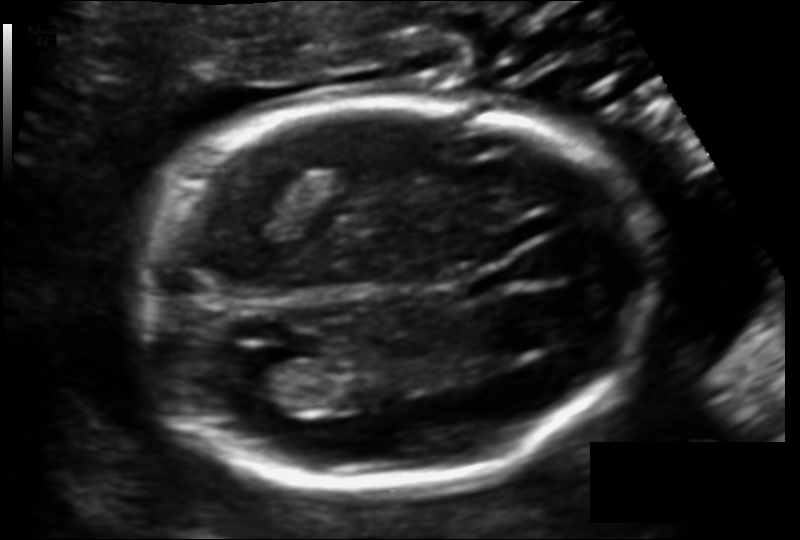
Fetal head ultrasound. Image width: 97.3 mm. Where is the fetal head?

Head bounding box: [138,100,649,491]